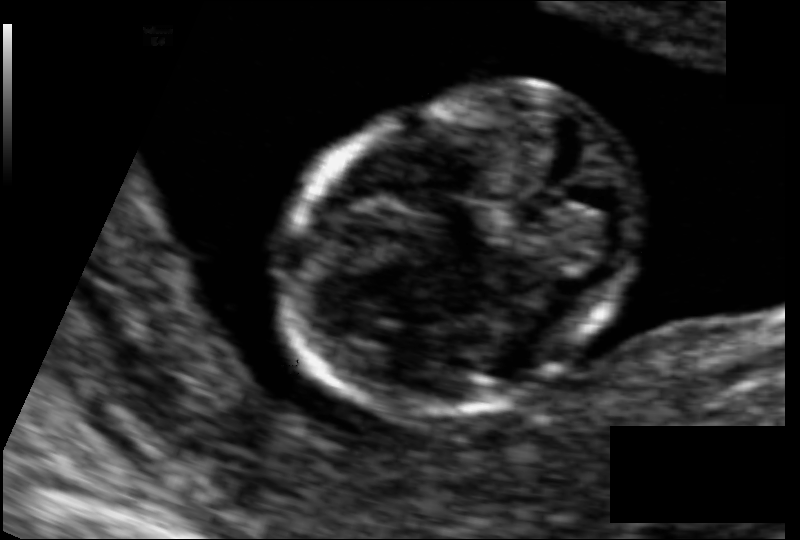
In this fetal head ultrasound, give the bounding box of the fetal head. Image width: 52.4 mm.

[286,91,644,415]